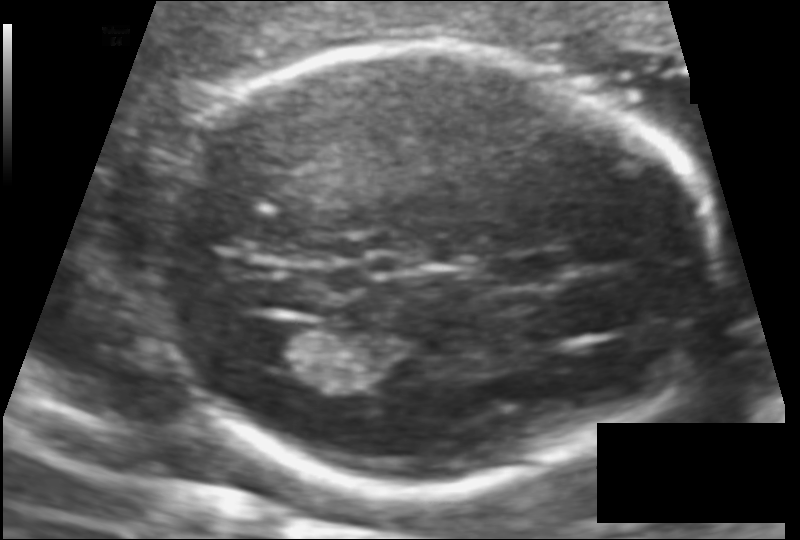
Fetal head ultrasound. Image width: 84.7 mm. Where is the lateral ventricle?

Lateral ventricle bounding box: [239,318,324,372]